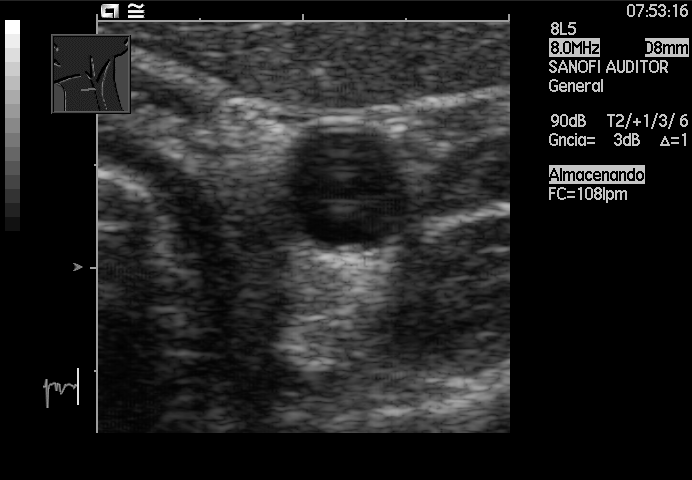
Which standard ultrasound plane is shown: fetal abdomen, fetal brain, fetal femur, fetal thorax, maternal cervix, or other? If it's fetal brain and one of the three standard brain planes (trans-thalamic, trans-cerebellum, trans-ventricular), name which.

Other